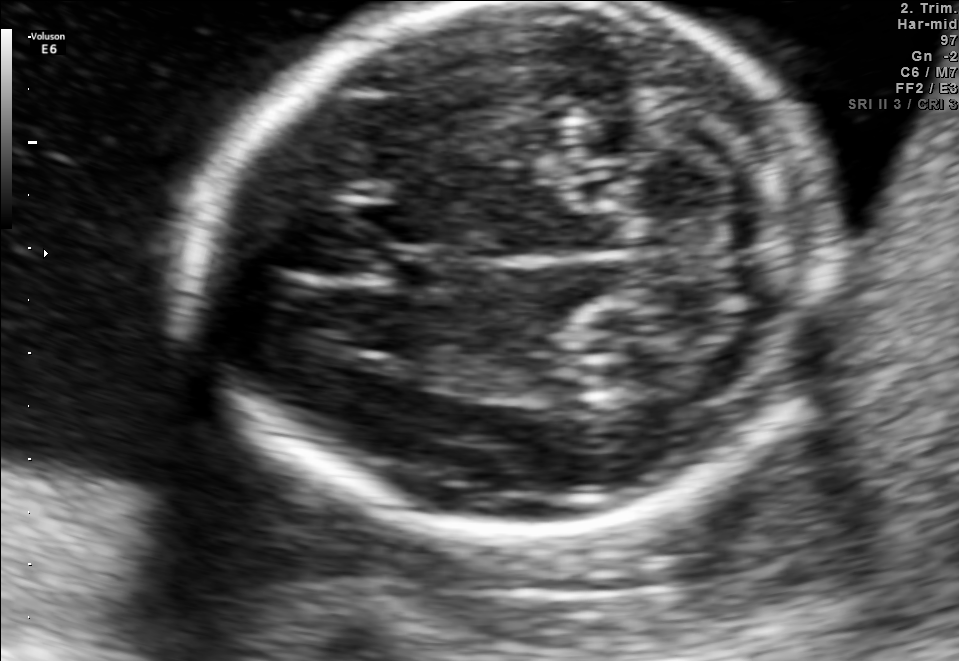
Fetal brain, trans-cerebellum plane. Where is the cavum septum pellucidum?

CSP bounding box: [380,251,451,291]